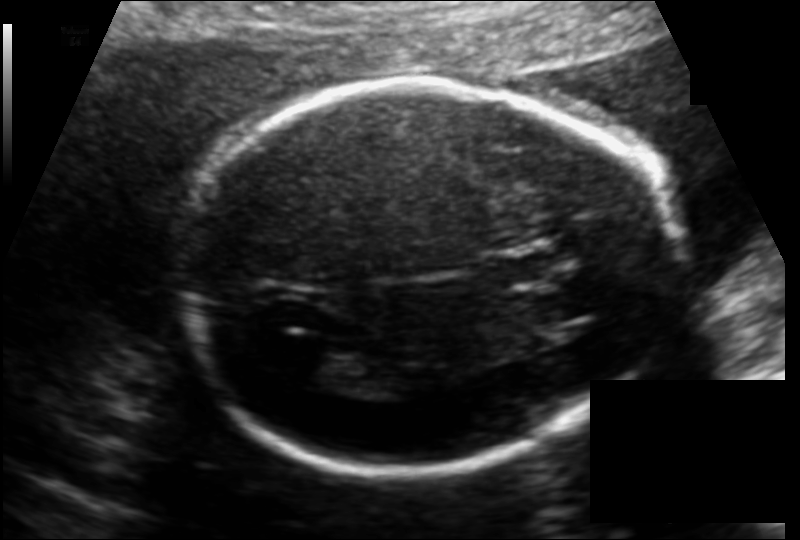
Fetal head ultrasound. Image width: 104.3 mm. Where is the cavum septum pellucidum?

CSP bounding box: [491,238,571,291]